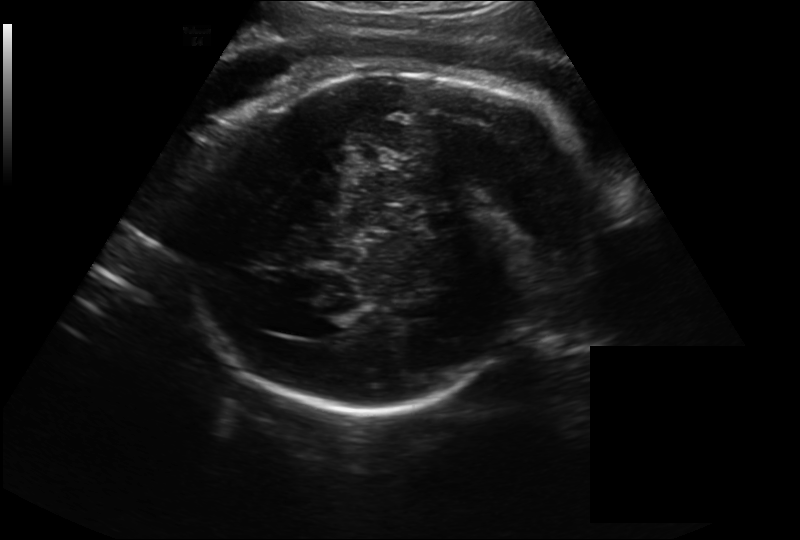
In this fetal head ultrasound, give bounding boxes for the head outline, cavum septum pellucidum (CSP), and lateral ventricle (LV), where visible. Image width: 209.3 mm.

Head: [194,65,585,408]
Lateral ventricle: [300,314,346,339]